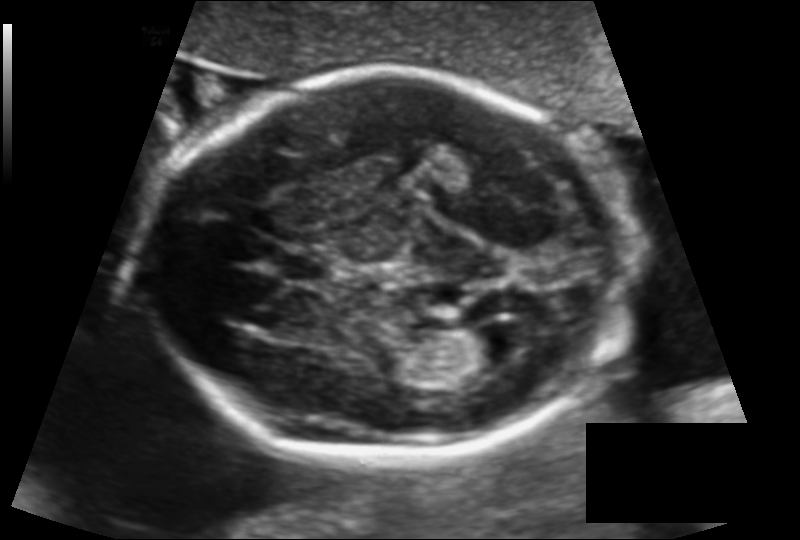
Estimate the fetal head circumference from this 2D ultrasound. Image width: 103.5 mm.

Head circumference: 180.4 mm.